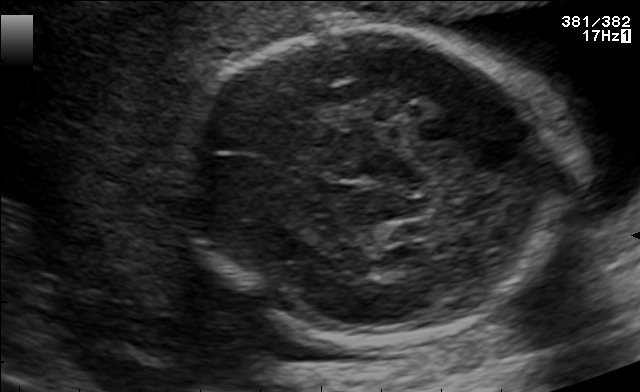
In this fetal brain, trans-thalamic plane, give bounding boxes for the head outline, cavum septum pellucidum (CSP), and lateral ventricle (LV), where visible.

Head: [180,26,557,342]